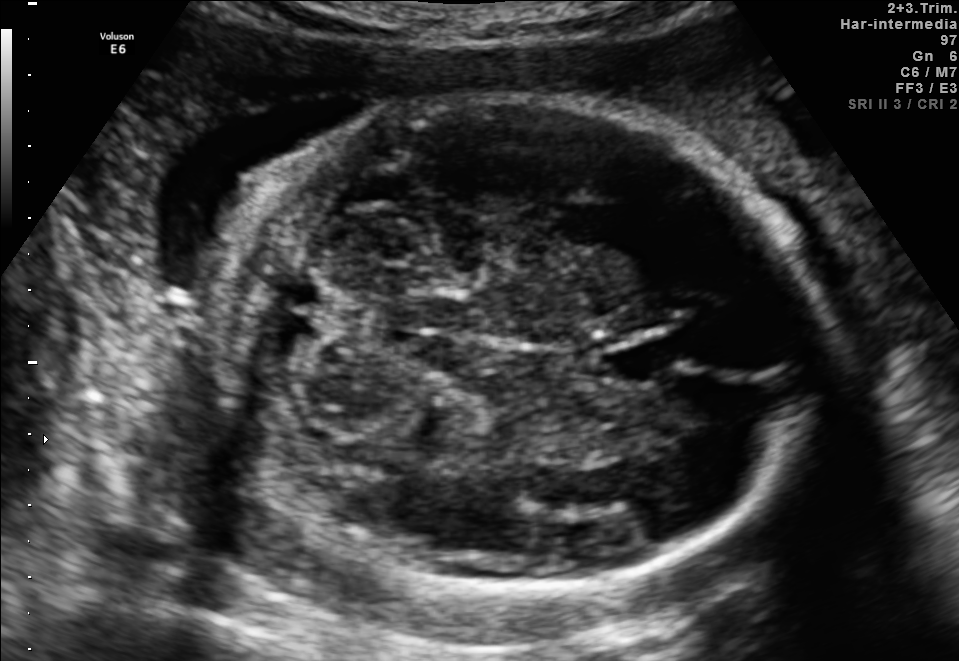
In this fetal brain, trans-cerebellum plane, give bounding boxes for the head outline, cavum septum pellucidum (CSP), and lateral ventricle (LV), where visible.

Head: [202,94,823,583]
CSP: [595,328,681,394]